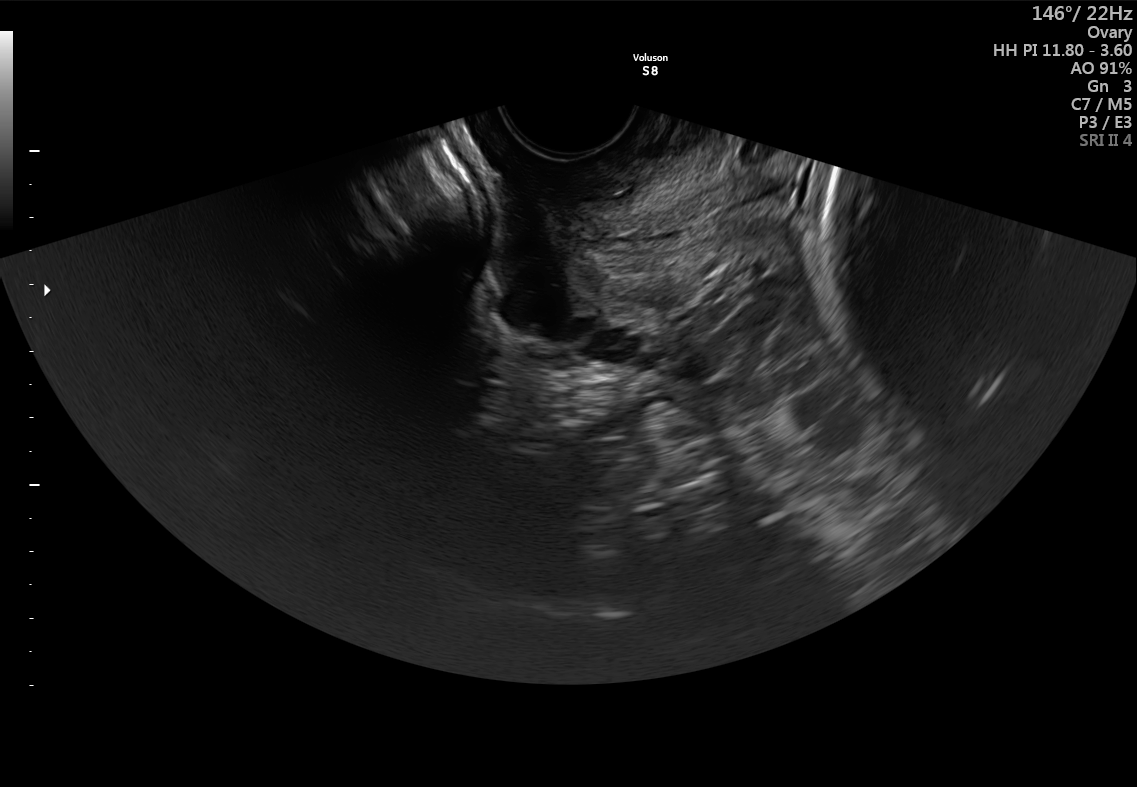
This is a 2D ultrasound frame. Does it show fetal abdomen, fetal brain, fetal femur, fetal thorax, maternal cervix, or other? If it's fetal brain and one of the three standard brain planes (trans-thalamic, trans-cerebellum, trans-ventricular), name which.

Maternal cervix